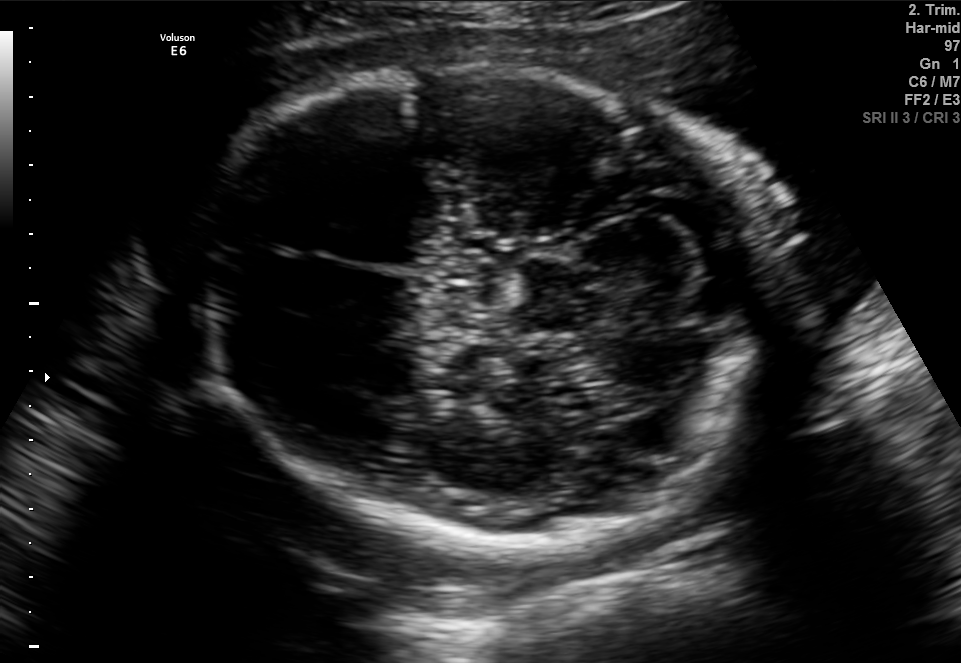
In this fetal brain, trans-cerebellum plane, give bounding boxes for the head outline, cavum septum pellucidum (CSP), and lateral ventricle (LV), where visible.

Head: [201,69,784,548]